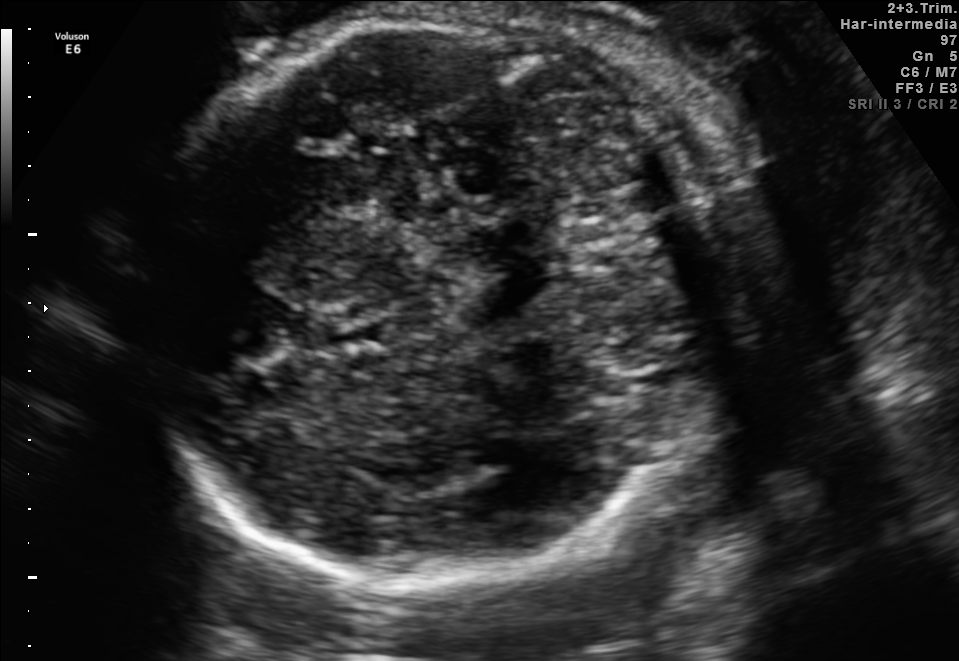
Fetal brain, trans-cerebellum plane. Where is the fetal head?

Head bounding box: [136,3,763,584]